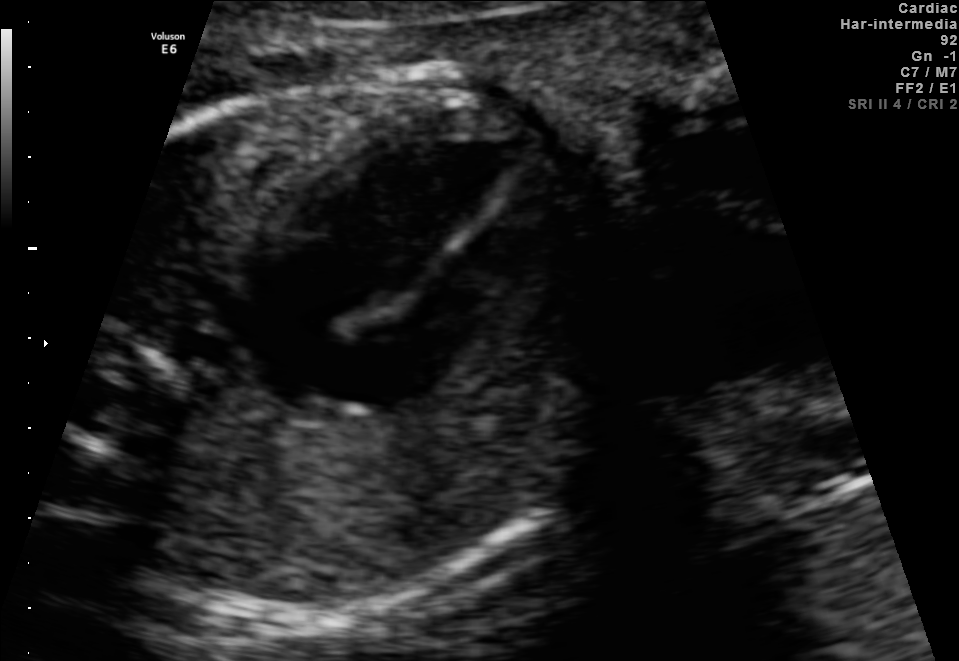
Classify this ultrasound image as one of these — fetal abdomen, fetal brain, fetal femur, fetal thorax, maternal cervix, or other. If it's fetal brain and one of the three standard brain planes (trans-thalamic, trans-cerebellum, trans-ventricular), name which.

Fetal thorax